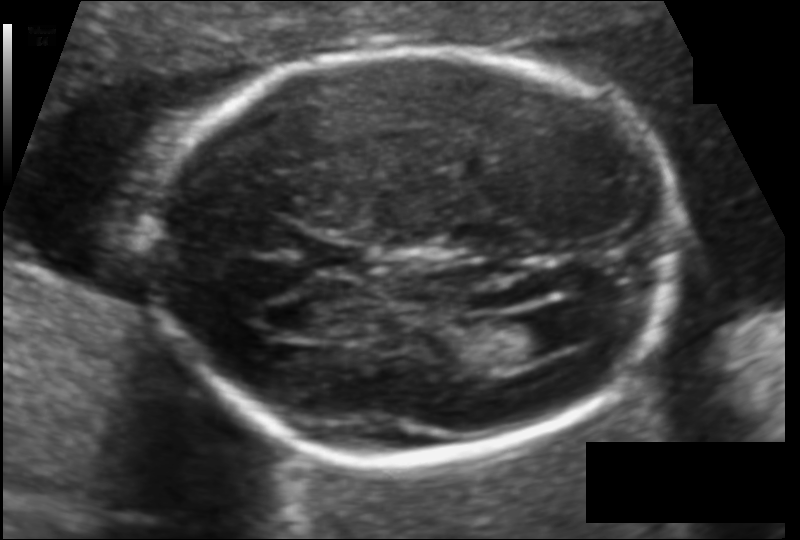
Estimate the fetal head circumference from this 2D ultrasound. Image width: 89.1 mm.

Head circumference: 169.3 mm.